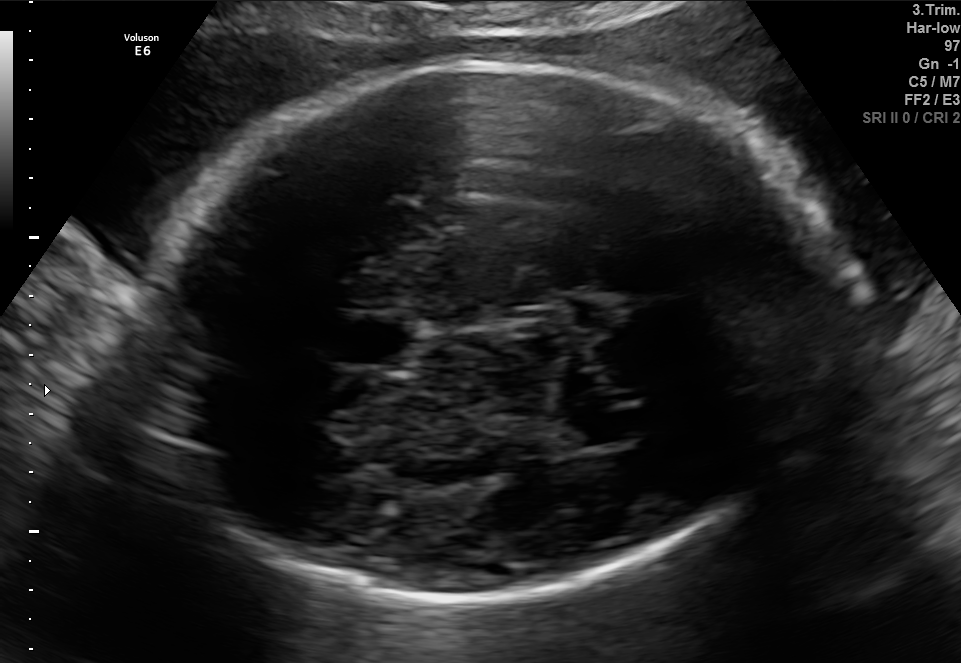
Fetal brain, trans-thalamic plane. Locate the lateral ventricle.

Lateral ventricle: [562,406,644,449]